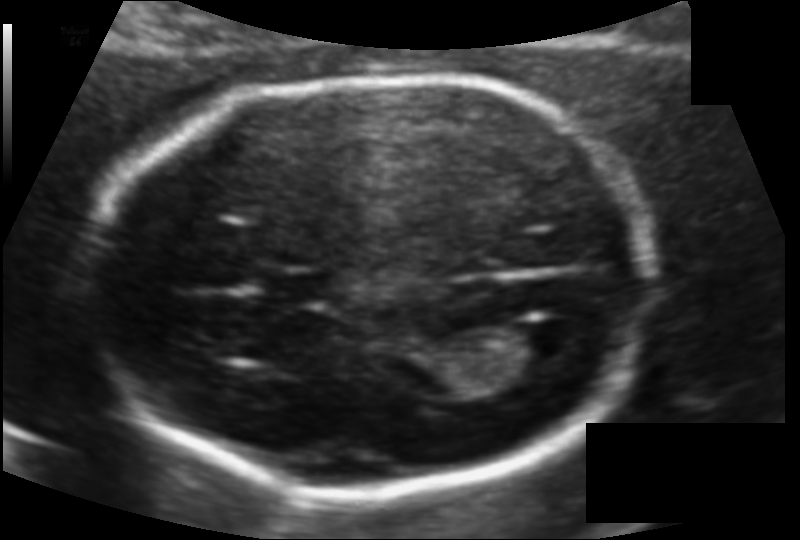
Fetal head ultrasound. Image width: 85.2 mm. Locate the cavum septum pellucidum.

CSP: [264,271,330,305]